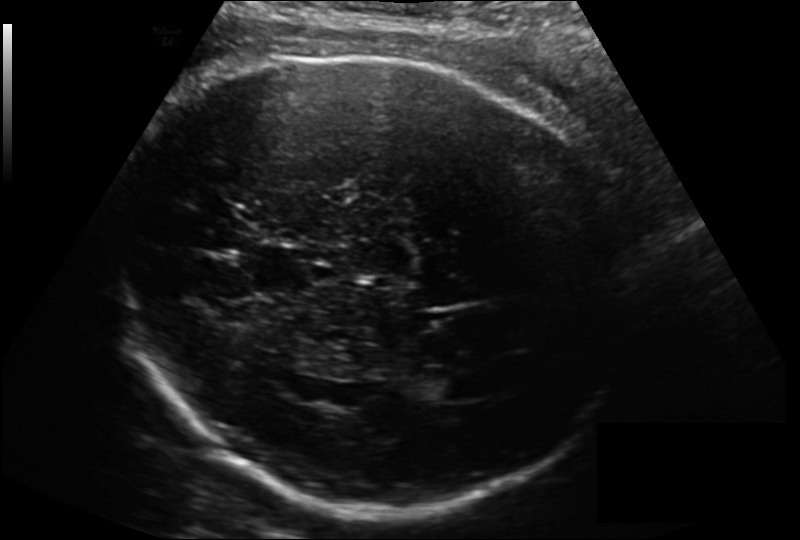
What is the fetal head circumference? Image width is 159.6 mm.

307.0 mm